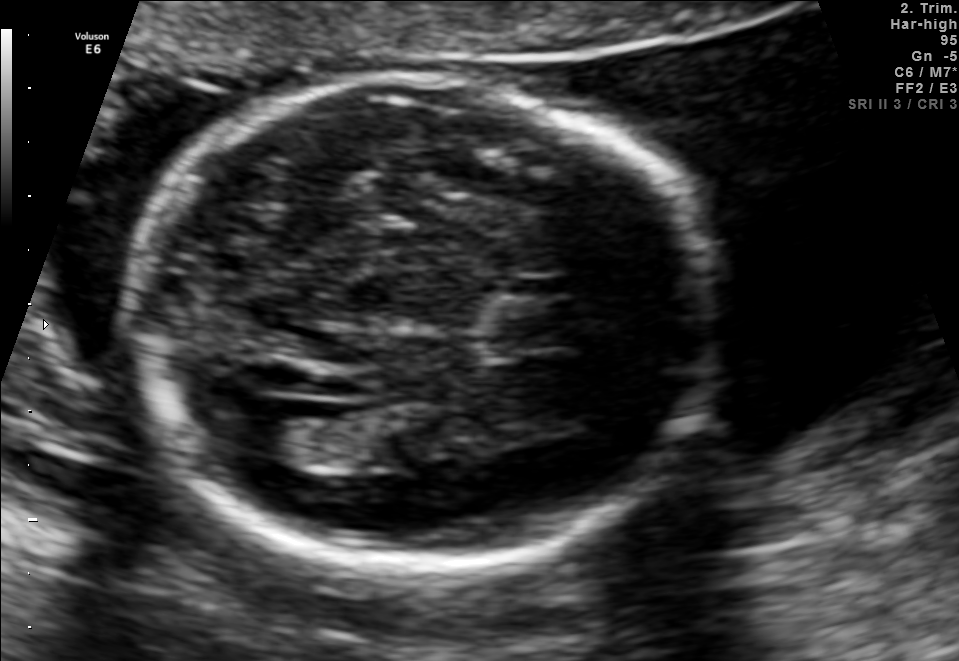
This is a 2D ultrasound frame. Does it show fetal abdomen, fetal brain, fetal femur, fetal thorax, maternal cervix, or other? If it's fetal brain and one of the three standard brain planes (trans-thalamic, trans-cerebellum, trans-ventricular), name which.

Fetal brain (trans-ventricular plane)